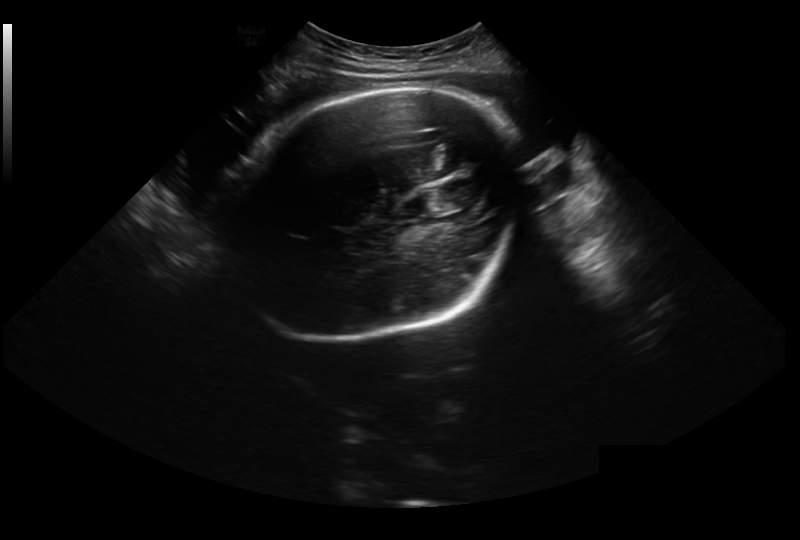
Estimate the fetal head circumference from this 2D ultrasound.

Head circumference: 296.8 mm (image width 260.9 mm).